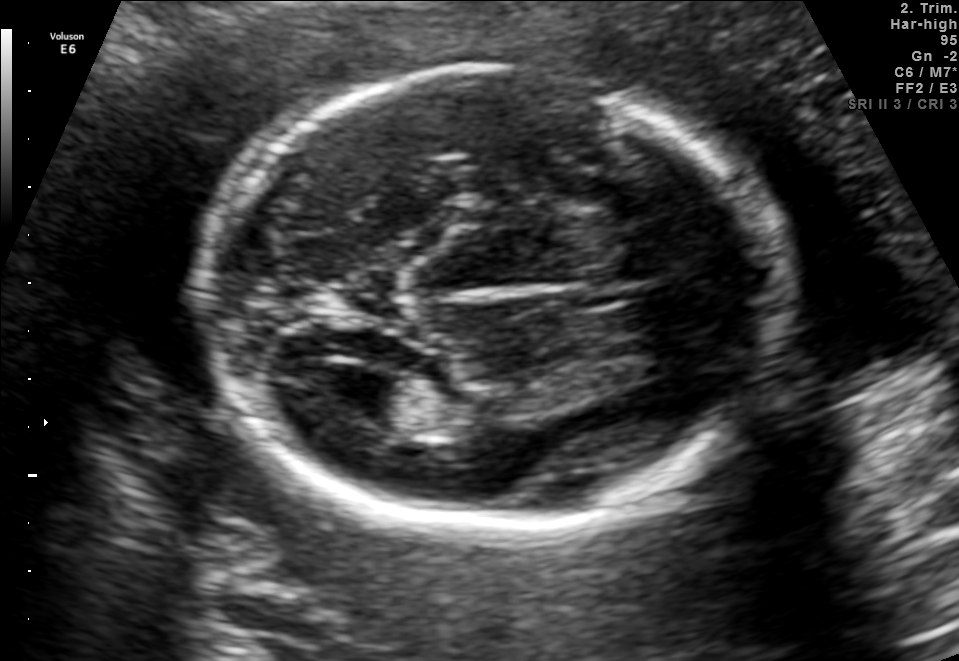
In this fetal brain, trans-ventricular plane, give bounding boxes for the head outline, cavum septum pellucidum (CSP), and lateral ventricle (LV), where visible.

Head: [186,61,807,532]
CSP: [575,259,668,311]
Lateral ventricle: [314,361,409,430]